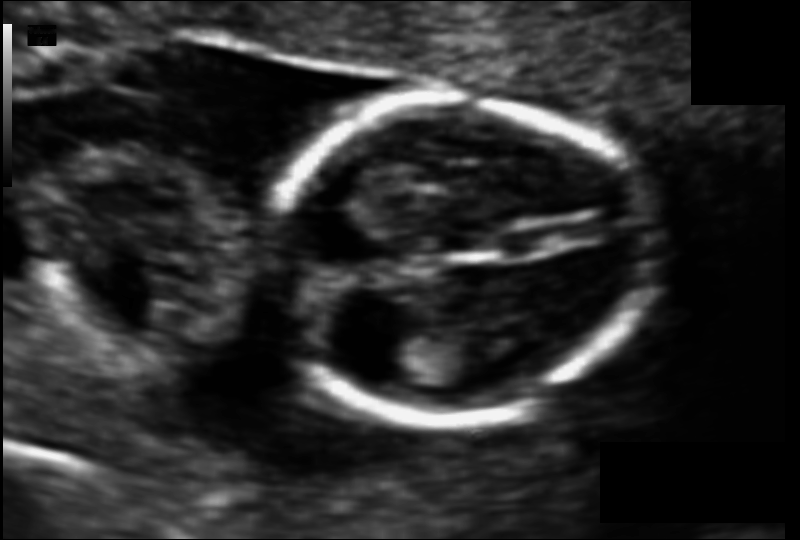
Fetal head ultrasound. Image width: 66.6 mm. Where is the lateral ventricle?

Lateral ventricle bounding box: [367,330,432,380]